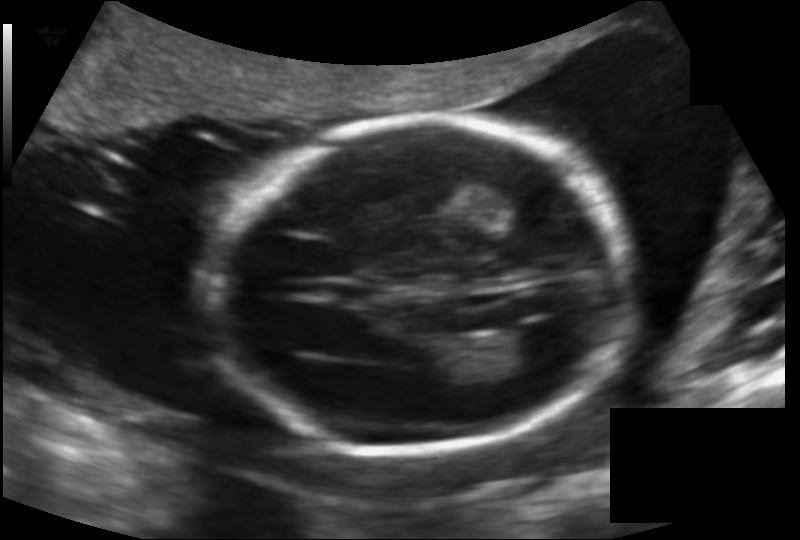
Estimate the fetal head circumference from this 2D ultrasound.

Head circumference: 175.0 mm (image width 113.7 mm).